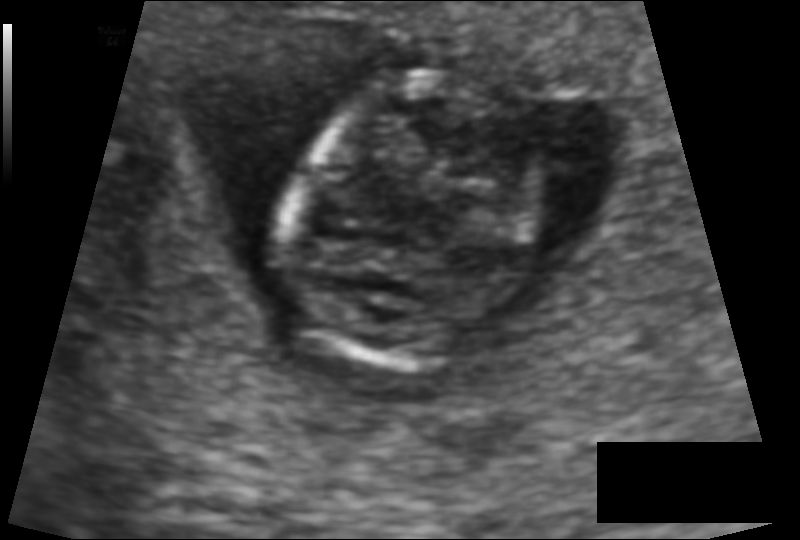
Fetal head ultrasound. Image width: 72.8 mm. Locate the fetal head.

Head: [285,73,531,368]